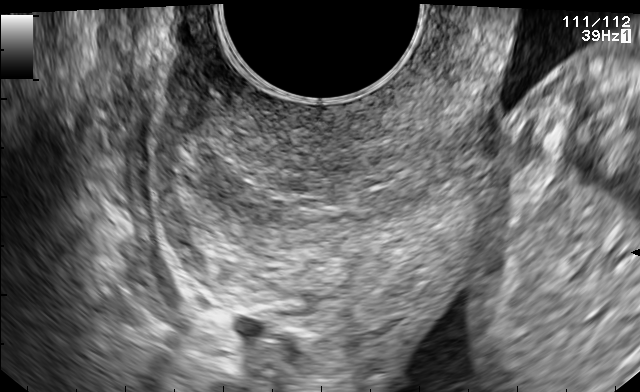
Identify the standard plane in this ultrasound image: fetal abdomen, fetal brain, fetal femur, fetal thorax, maternal cervix, or other. If it's fetal brain and one of the three standard brain planes (trans-thalamic, trans-cerebellum, trans-ventricular), name which.

Maternal cervix